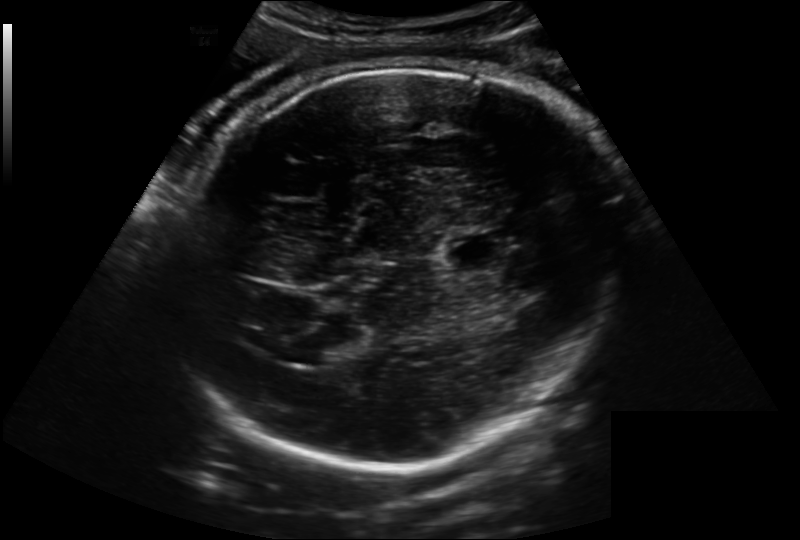
In this fetal head ultrasound, give the bounding box of the cavum septum pellucidum. Image width: 177.3 mm.

[441,226,518,280]